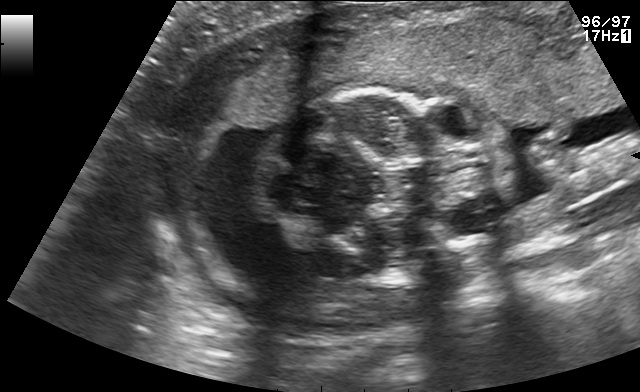
This is a 2D ultrasound frame. Does it show fetal abdomen, fetal brain, fetal femur, fetal thorax, maternal cervix, or other? If it's fetal brain and one of the three standard brain planes (trans-thalamic, trans-cerebellum, trans-ventricular), name which.

Other